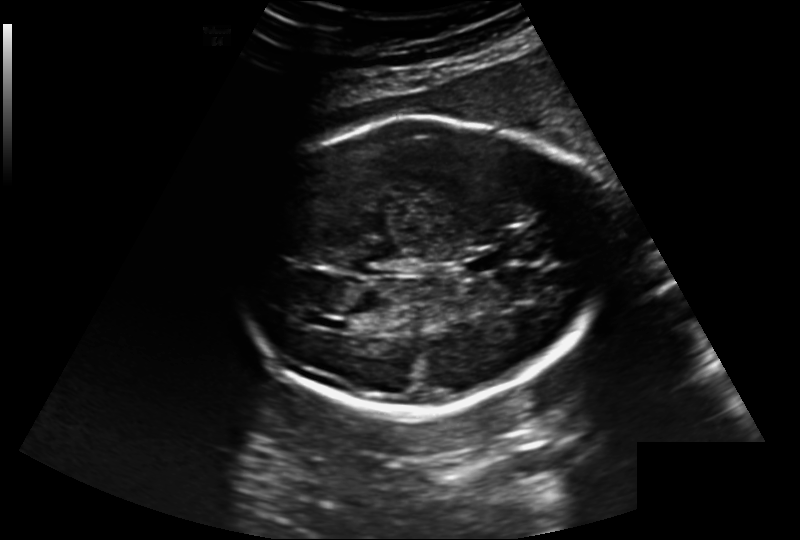
In this fetal head ultrasound, give bounding boxes for the head outline, cavum septum pellucidum (CSP), and lateral ventricle (LV), where visible. Image width: 175.6 mm.

Head: [235,115,610,413]
CSP: [462,251,500,278]
Lateral ventricle: [315,314,351,334]